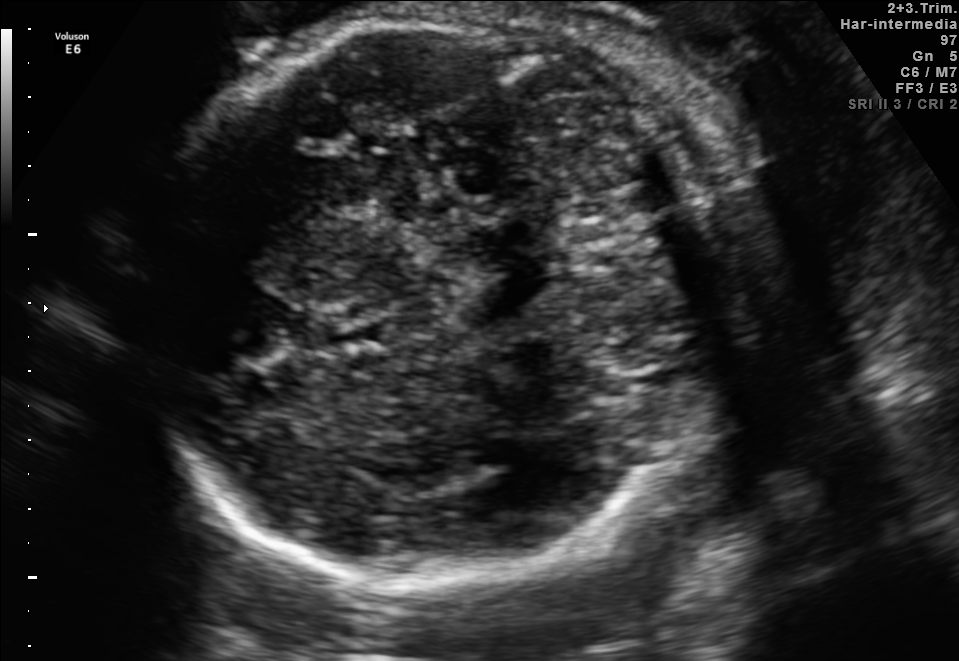
Fetal brain, trans-cerebellum plane. Locate the fetal head and, if visible, the cavum septum pellucidum (CSP) and lateral ventricle (LV). Give bounding boxes as [x1,y1,x2,y2].

Head: [136,3,763,584]